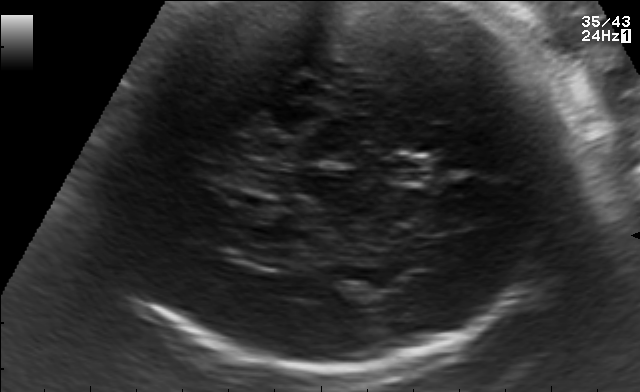
Classify this ultrasound image as one of these — fetal abdomen, fetal brain, fetal femur, fetal thorax, maternal cervix, or other. If it's fetal brain and one of the three standard brain planes (trans-thalamic, trans-cerebellum, trans-ventricular), name which.

Fetal brain (trans-thalamic plane)